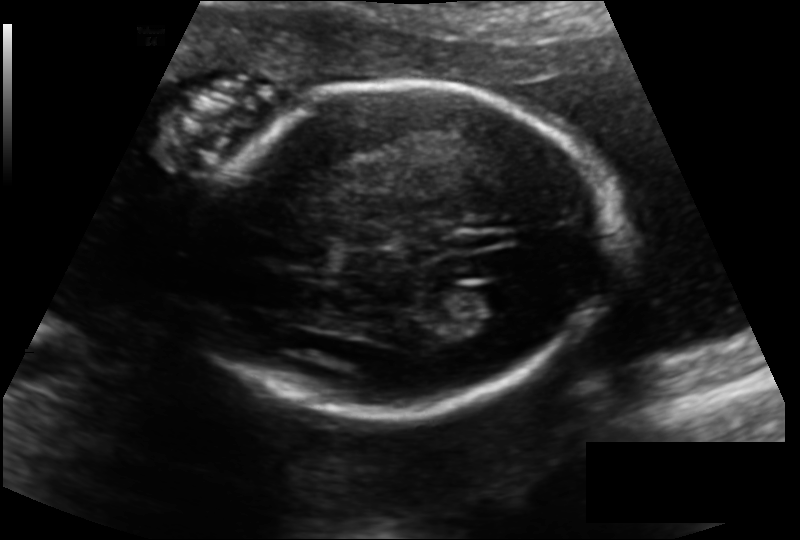
Fetal head ultrasound. Image width: 115.4 mm. Locate the fetal head.

Head: [194,82,613,416]